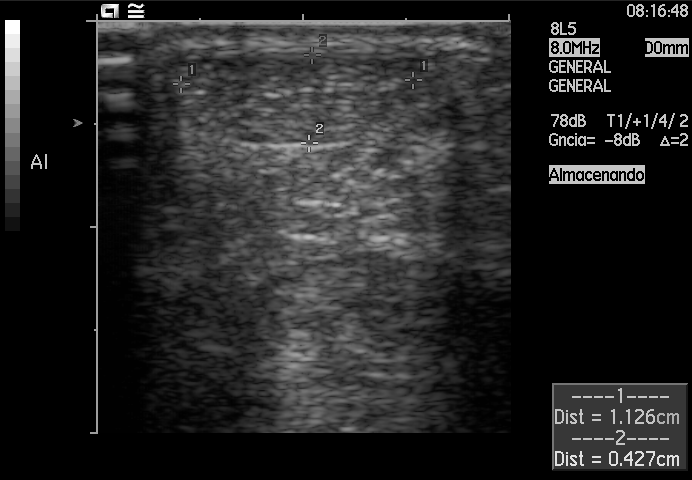
This is a 2D ultrasound frame. Does it show fetal abdomen, fetal brain, fetal femur, fetal thorax, maternal cervix, or other? If it's fetal brain and one of the three standard brain planes (trans-thalamic, trans-cerebellum, trans-ventricular), name which.

Other